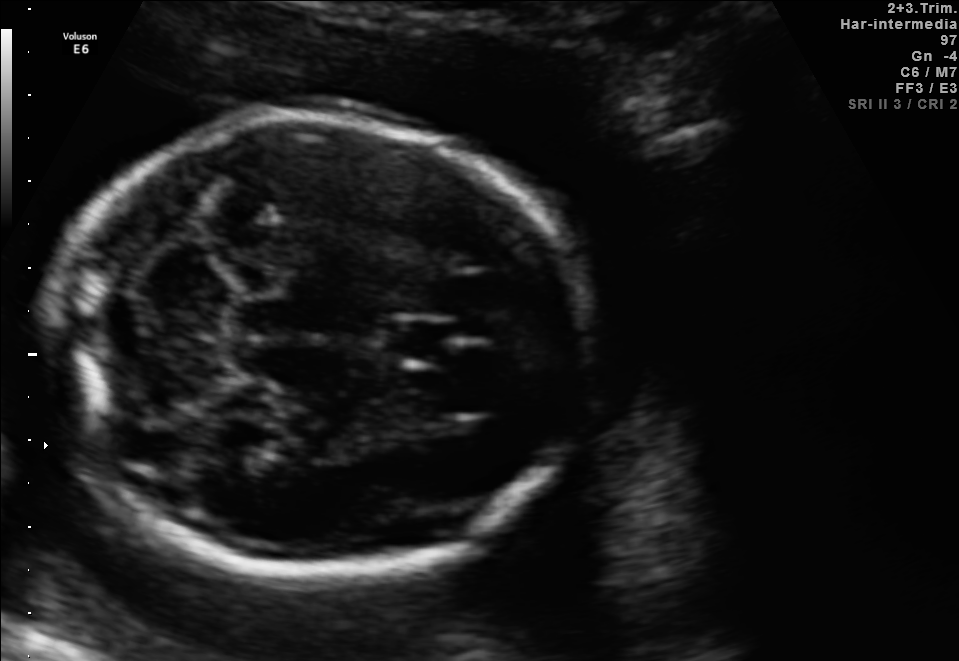
In this fetal brain, trans-cerebellum plane, give bounding boxes for the head outline, cavum septum pellucidum (CSP), and lateral ventricle (LV), where visible.

Head: [56,115,589,584]
CSP: [382,316,451,366]